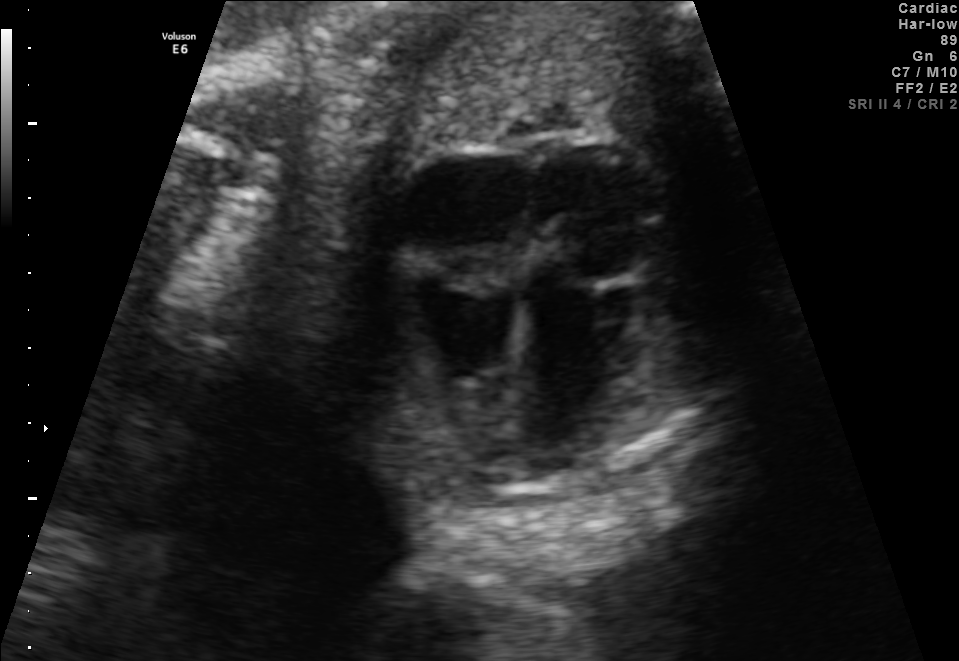
Identify the standard plane in this ultrasound image: fetal abdomen, fetal brain, fetal femur, fetal thorax, maternal cervix, or other. If it's fetal brain and one of the three standard brain planes (trans-thalamic, trans-cerebellum, trans-ventricular), name which.

Fetal thorax